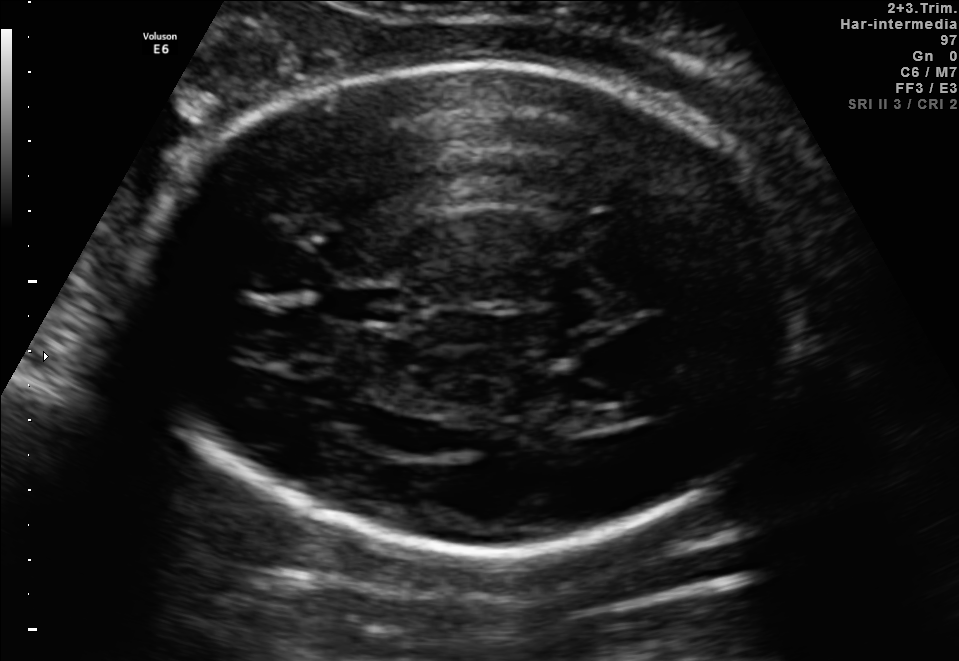
In this fetal brain, trans-ventricular plane, give the bounding box of the cavum septum pellucidum.

[318,283,412,327]